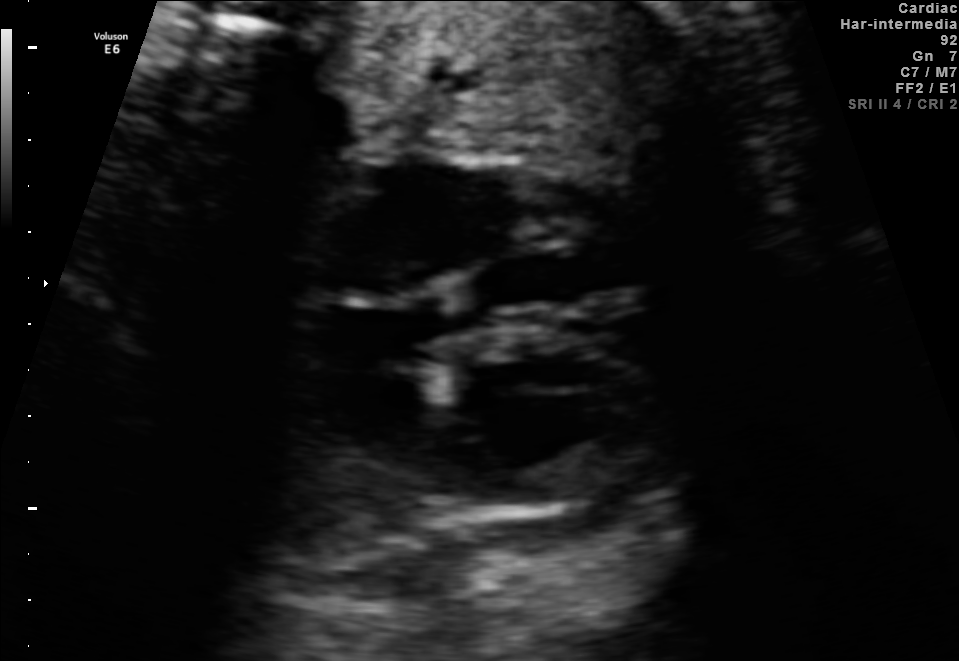
This is a 2D ultrasound frame. Does it show fetal abdomen, fetal brain, fetal femur, fetal thorax, maternal cervix, or other? If it's fetal brain and one of the three standard brain planes (trans-thalamic, trans-cerebellum, trans-ventricular), name which.

Other